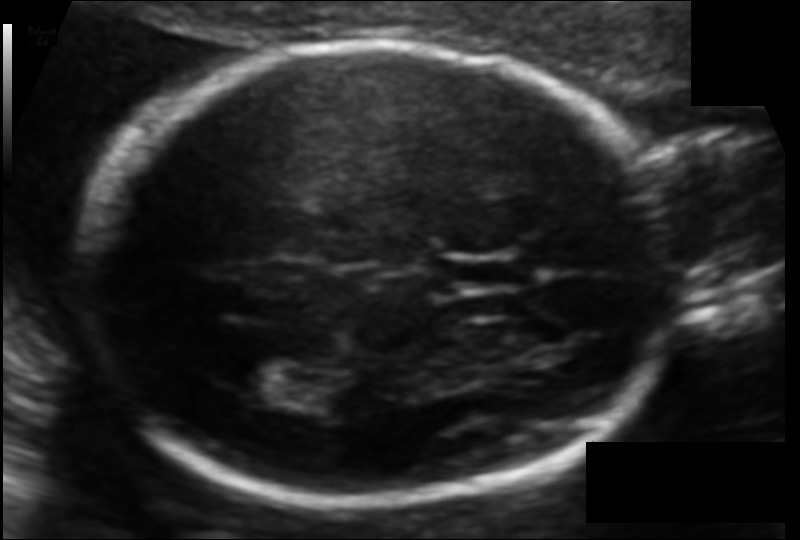
Fetal head ultrasound. Image width: 83.2 mm. Locate the lateral ventricle.

Lateral ventricle: [225,344,304,401]